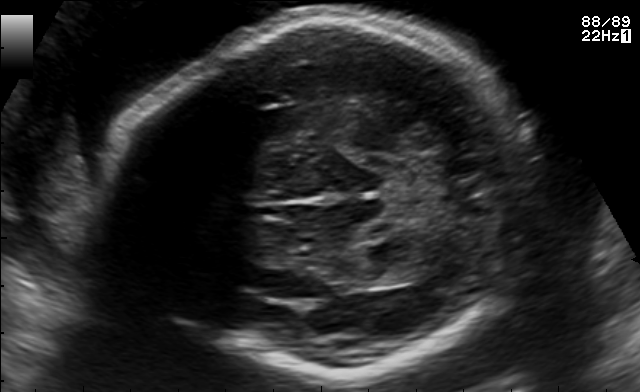
This is a 2D ultrasound frame. Does it show fetal abdomen, fetal brain, fetal femur, fetal thorax, maternal cervix, or other? If it's fetal brain and one of the three standard brain planes (trans-thalamic, trans-cerebellum, trans-ventricular), name which.

Fetal brain (trans-cerebellum plane)